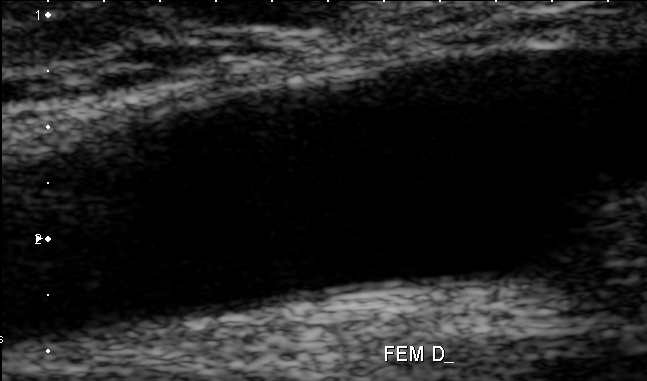
Classify this ultrasound image as one of these — fetal abdomen, fetal brain, fetal femur, fetal thorax, maternal cervix, or other. If it's fetal brain and one of the three standard brain planes (trans-thalamic, trans-cerebellum, trans-ventricular), name which.

Other